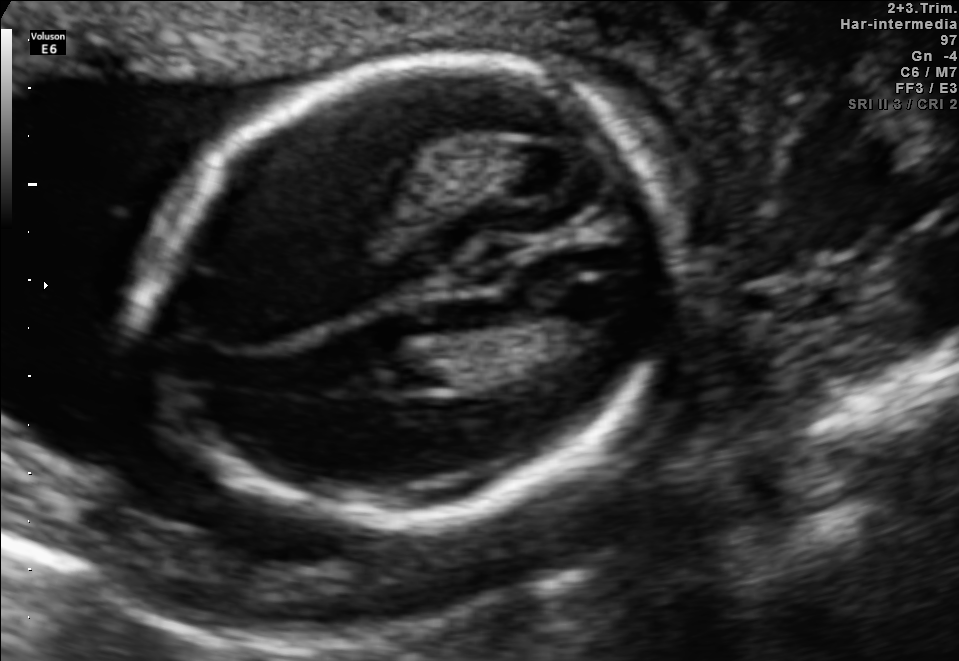
Fetal brain, trans-thalamic plane. Where is the fetal head?

Head bounding box: [140,63,677,526]